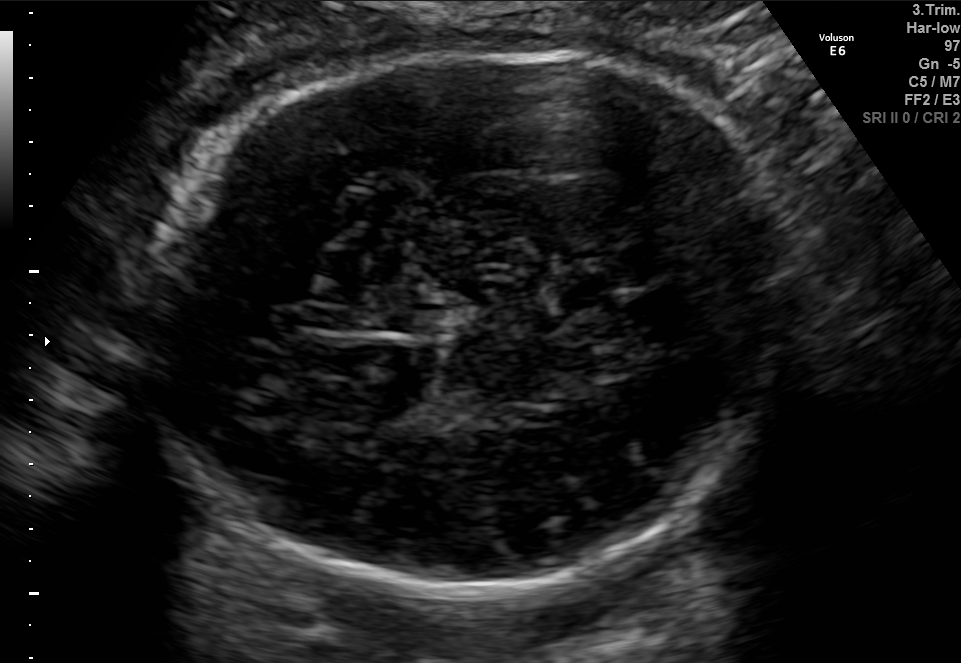
In this fetal brain, trans-thalamic plane, give bounding boxes for the head outline, cavum septum pellucidum (CSP), and lateral ventricle (LV), where visible.

Head: [158,49,797,592]